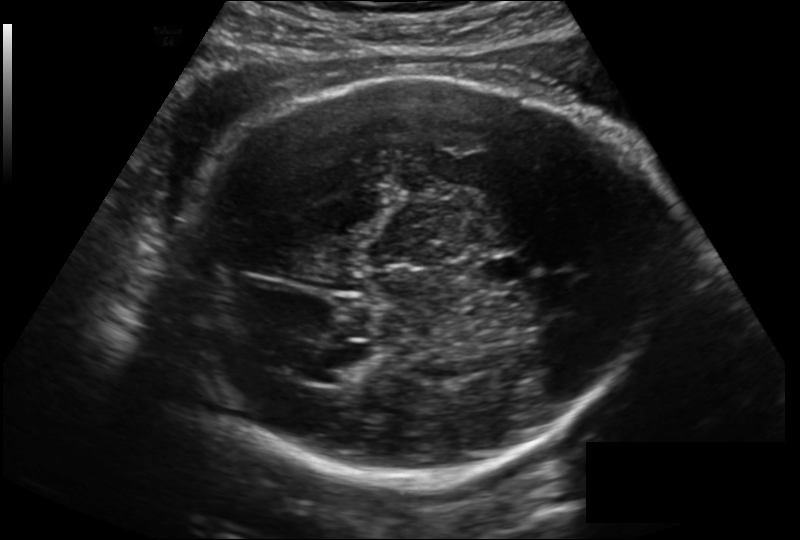
Fetal head ultrasound. Image width: 159.3 mm. Where is the cavum septum pellucidum?

CSP bounding box: [474,246,532,293]